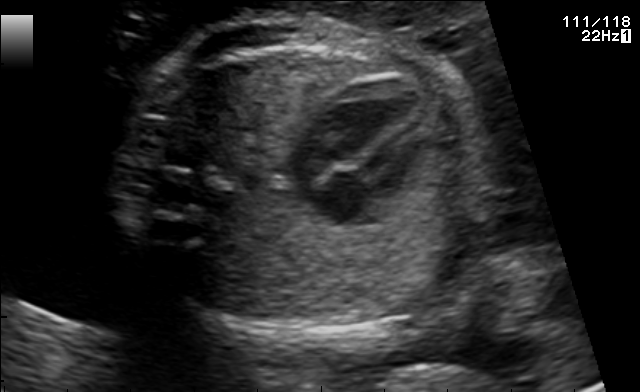
This is a 2D ultrasound frame. Does it show fetal abdomen, fetal brain, fetal femur, fetal thorax, maternal cervix, or other? If it's fetal brain and one of the three standard brain planes (trans-thalamic, trans-cerebellum, trans-ventricular), name which.

Fetal thorax